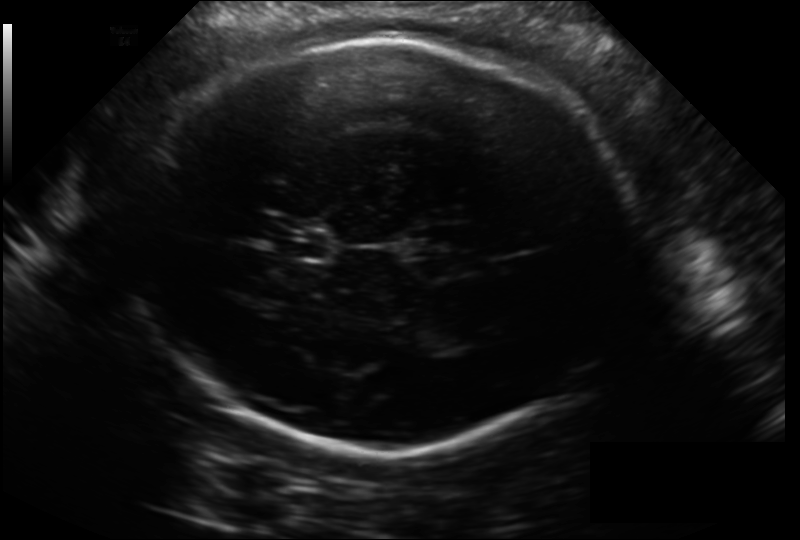
Fetal head ultrasound. Image width: 168.5 mm. Give [x1,y1,x2,y2] bounding boxes for each visible structure among: fetal head, CSP, LV.

Head: [130,37,630,451]
CSP: [272,222,330,263]